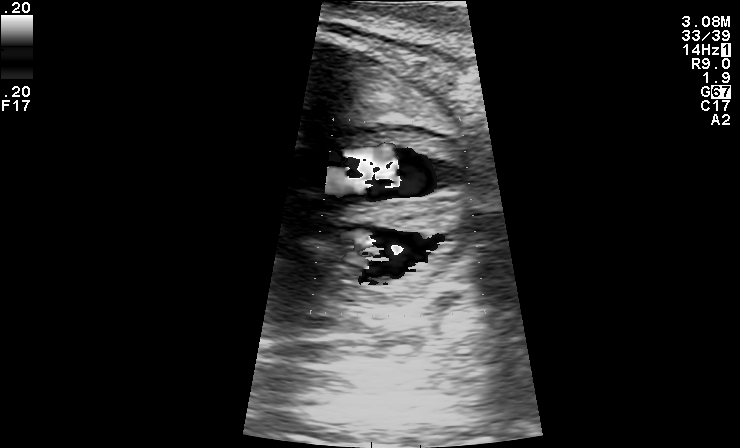
Classify this ultrasound image as one of these — fetal abdomen, fetal brain, fetal femur, fetal thorax, maternal cervix, or other. If it's fetal brain and one of the three standard brain planes (trans-thalamic, trans-cerebellum, trans-ventricular), name which.

Other